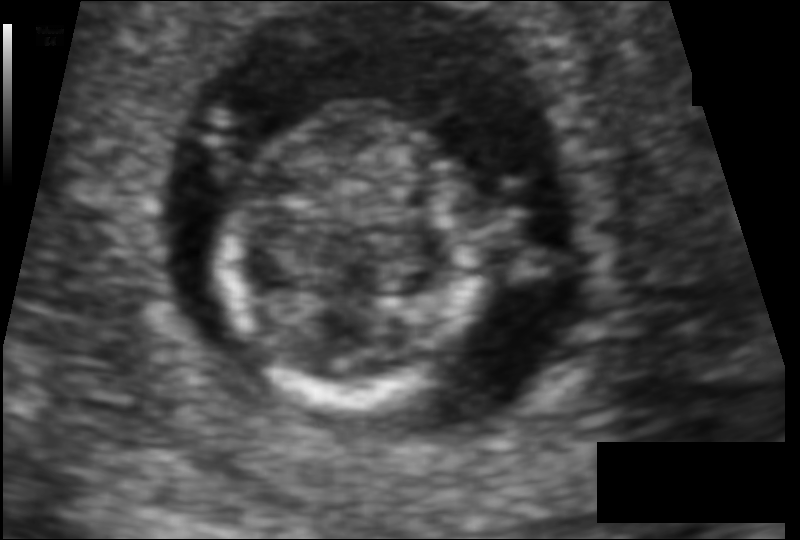
Measure the fetal head circumference shown in this ultrasound image. Image width: 63.9 mm.

Head circumference: 72.9 mm.